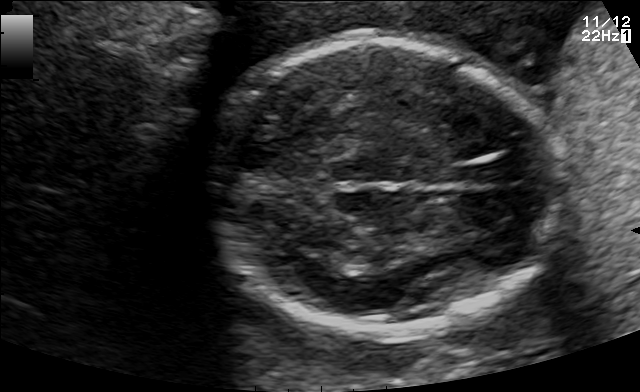
Identify the standard plane in this ultrasound image: fetal abdomen, fetal brain, fetal femur, fetal thorax, maternal cervix, or other. If it's fetal brain and one of the three standard brain planes (trans-thalamic, trans-cerebellum, trans-ventricular), name which.

Fetal brain (trans-thalamic plane)